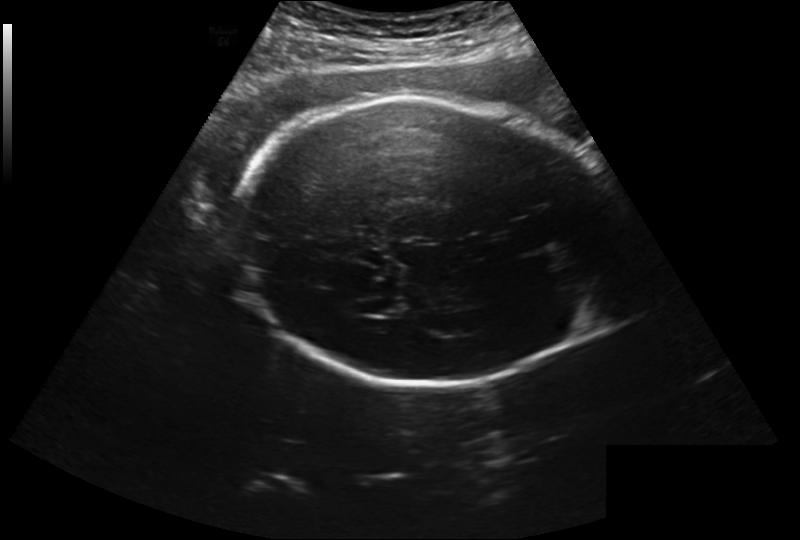
Fetal head ultrasound. Image width: 208.3 mm. Locate the lateral ventricle.

Lateral ventricle: [369,297,407,315]